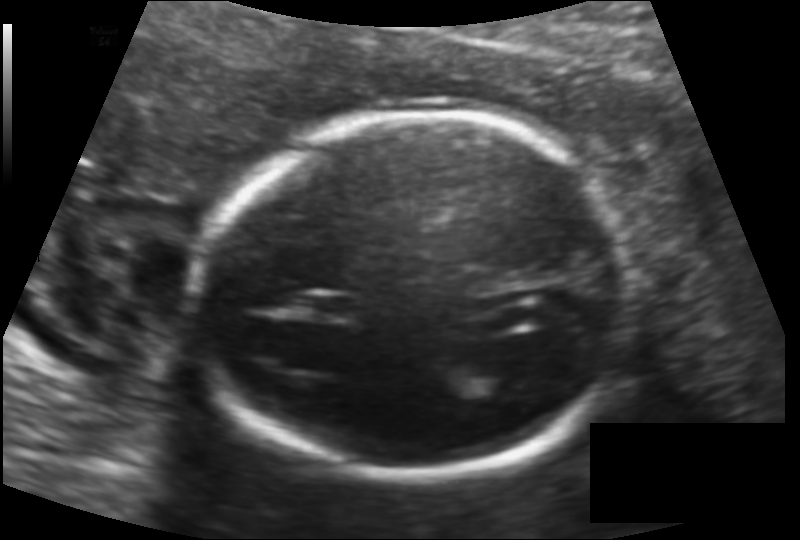
Fetal head ultrasound. Image width: 104.4 mm. Locate the cavum septum pellucidum.

CSP: [304,292,357,320]